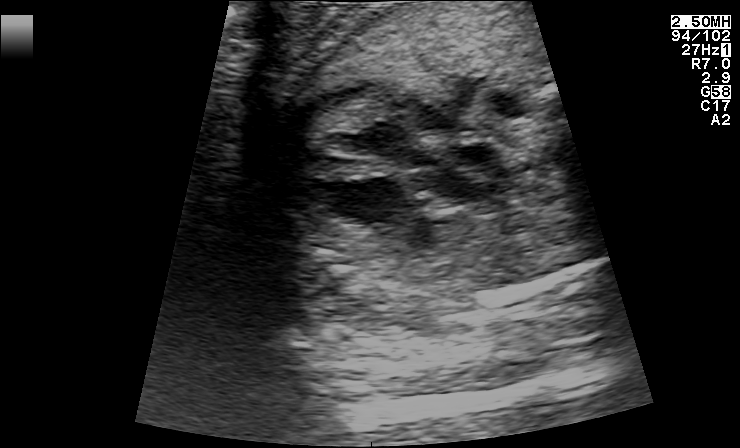
Classify this ultrasound image as one of these — fetal abdomen, fetal brain, fetal femur, fetal thorax, maternal cervix, or other. If it's fetal brain and one of the three standard brain planes (trans-thalamic, trans-cerebellum, trans-ventricular), name which.

Fetal thorax